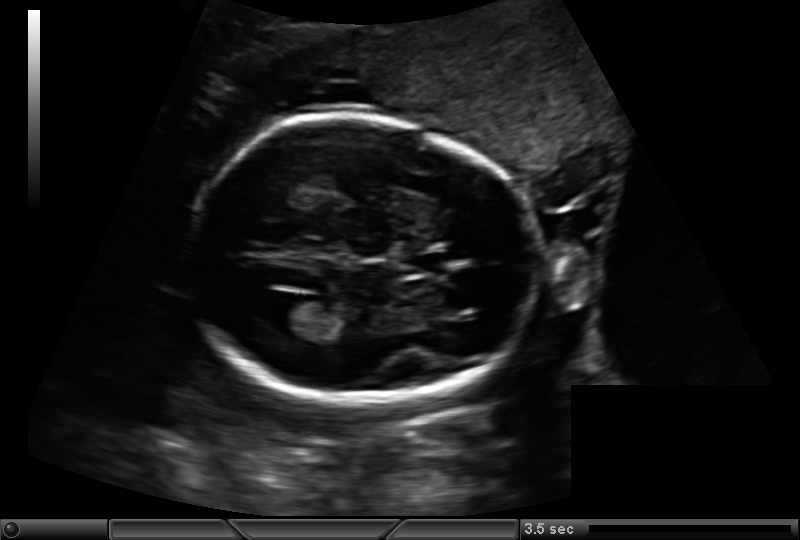
In this fetal head ultrasound, give the bounding box of the fetal head. Image width: 126.8 mm.

[189,117,540,402]